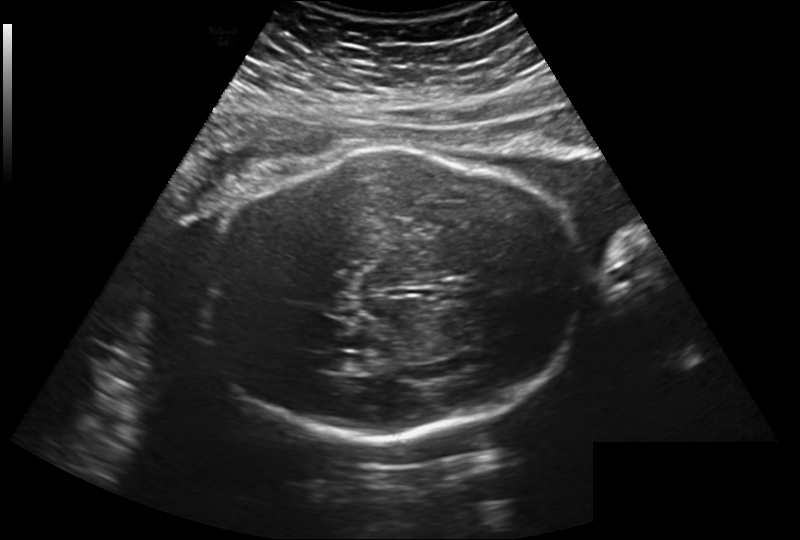
Estimate the fetal head circumference from this 2D ultrasound.

Head circumference: 277.6 mm (image width 208.3 mm).